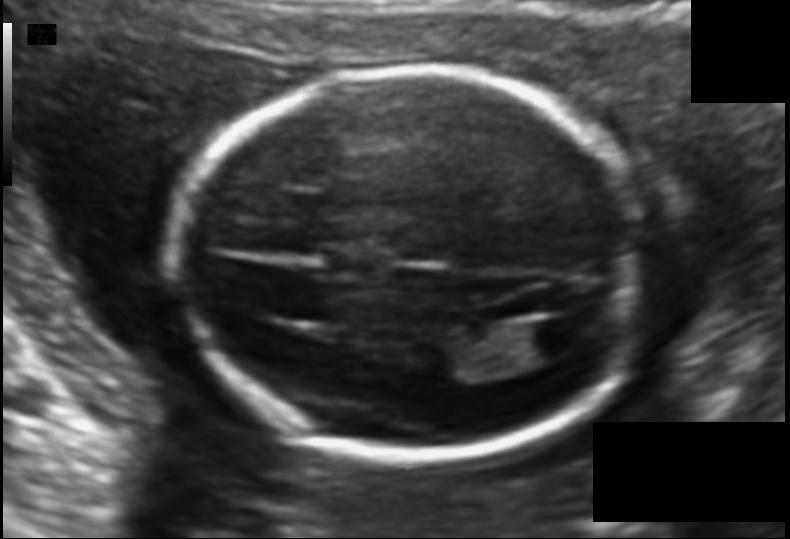
Fetal head ultrasound. Image width: 95.9 mm. Where is the lateral ventricle?

Lateral ventricle bounding box: [508,308,595,369]